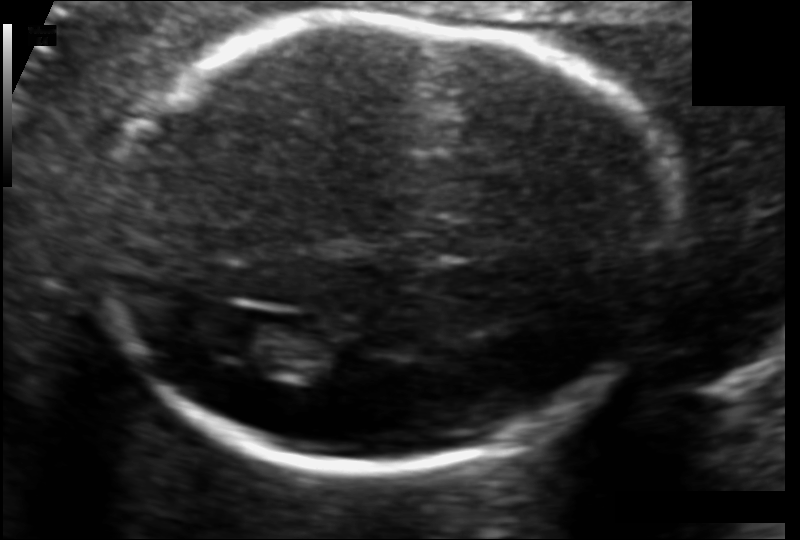
Fetal head ultrasound. Image width: 84.9 mm. Where is the fetal head?

Head bounding box: [100,16,667,470]